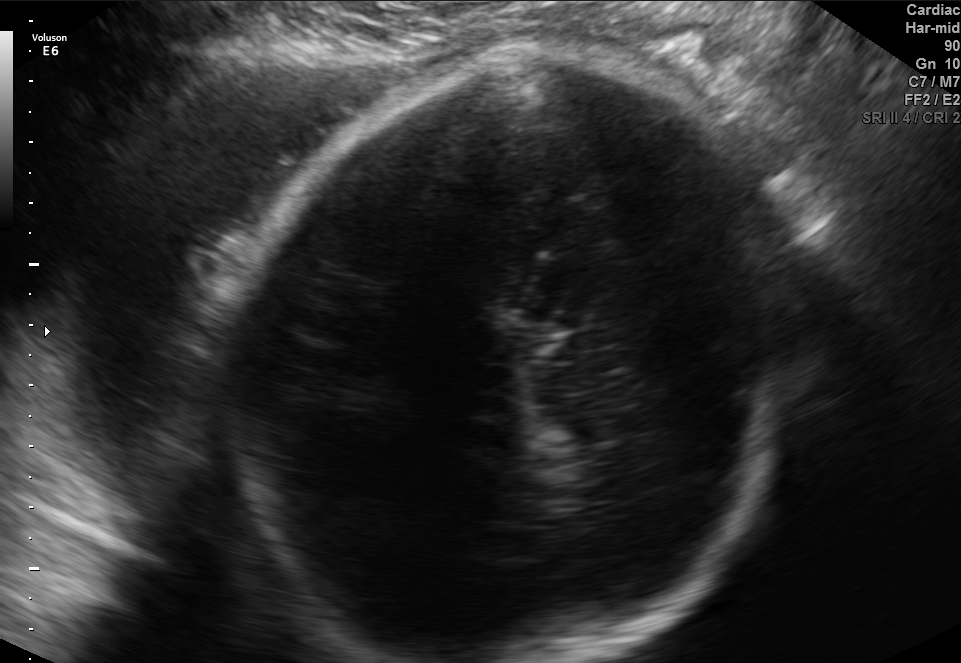
In this fetal brain, trans-thalamic plane, give the bounding box of the fetal head.

[228,57,799,662]